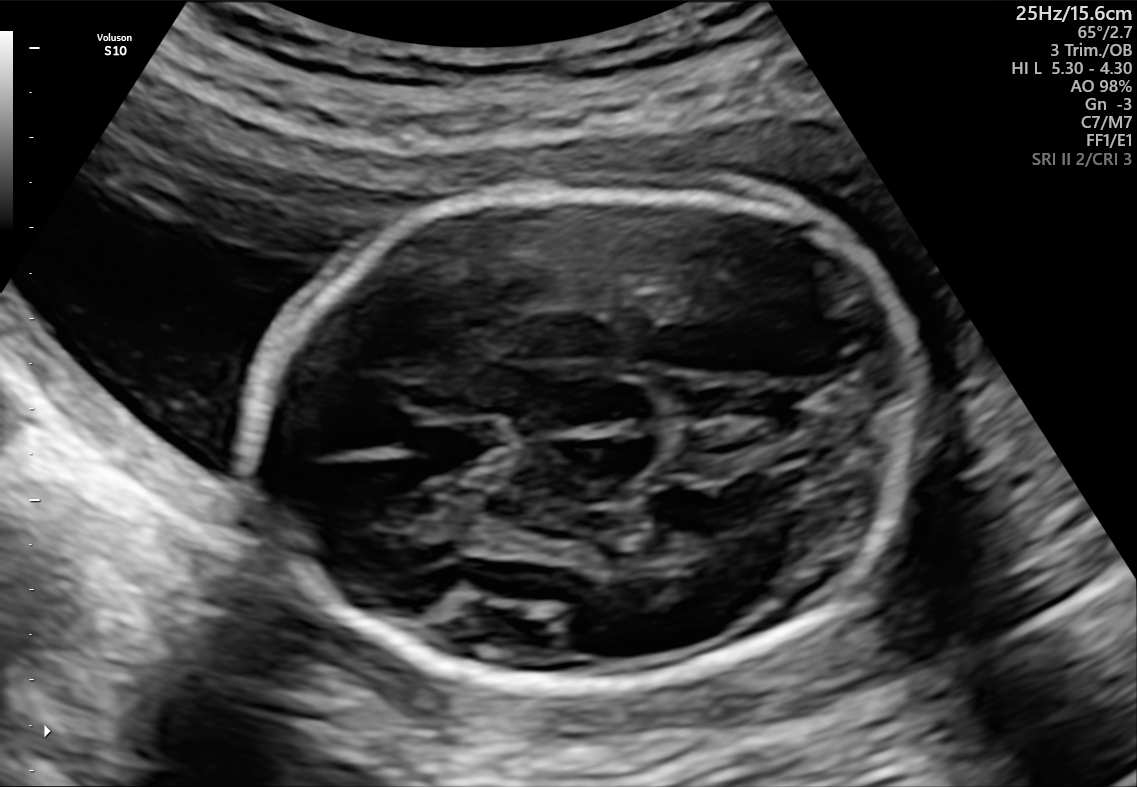
In this fetal brain, trans-thalamic plane, give bounding boxes for the head outline, cavum septum pellucidum (CSP), and lateral ventricle (LV), where visible.

Head: [247,182,924,693]
CSP: [416,414,512,476]